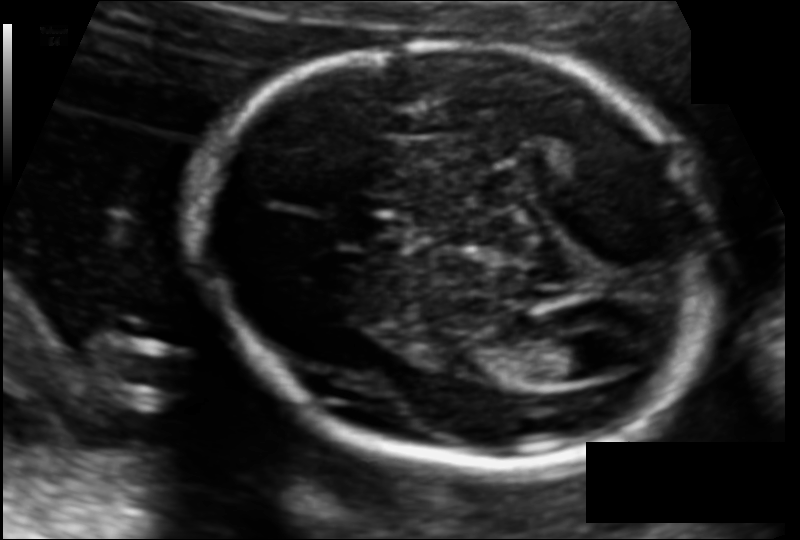
Fetal head ultrasound. Image width: 87.7 mm. Where is the cavum septum pellucidum?

CSP bounding box: [331,211,403,249]